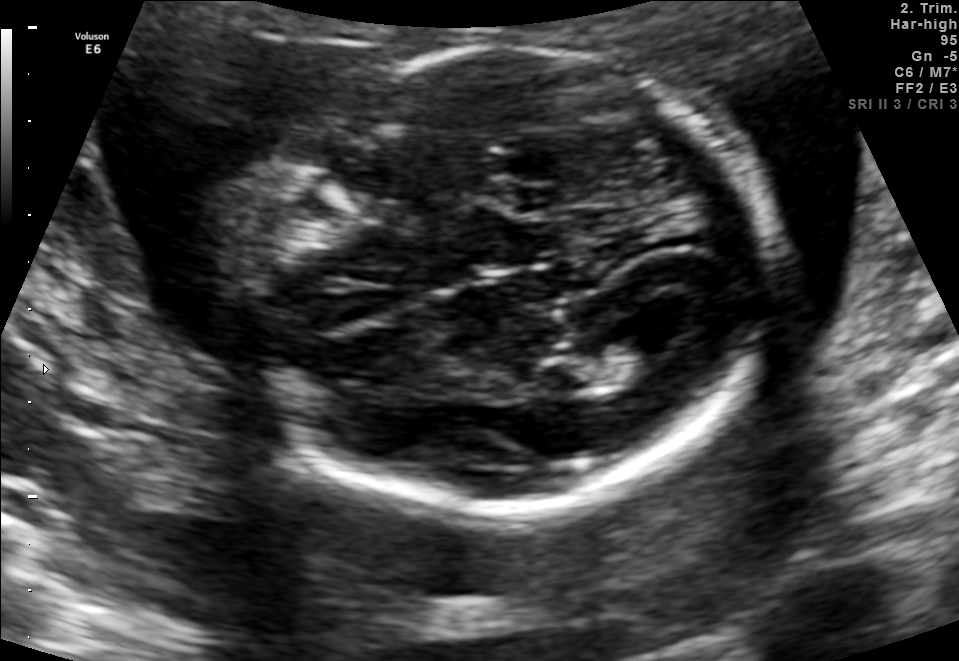
Classify this ultrasound image as one of these — fetal abdomen, fetal brain, fetal femur, fetal thorax, maternal cervix, or other. If it's fetal brain and one of the three standard brain planes (trans-thalamic, trans-cerebellum, trans-ventricular), name which.

Fetal brain (trans-ventricular plane)